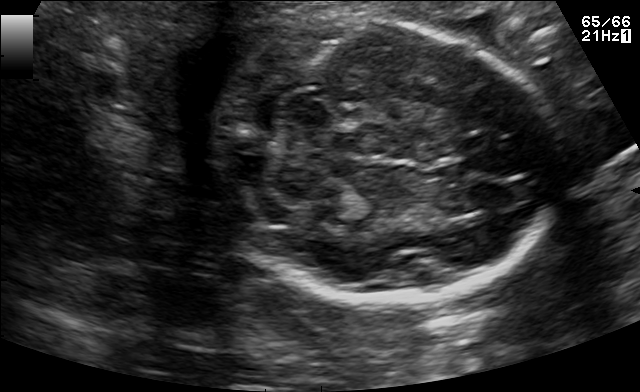
In this fetal brain, trans-cerebellum plane, give the bounding box of the fetal head.

[203,20,561,302]